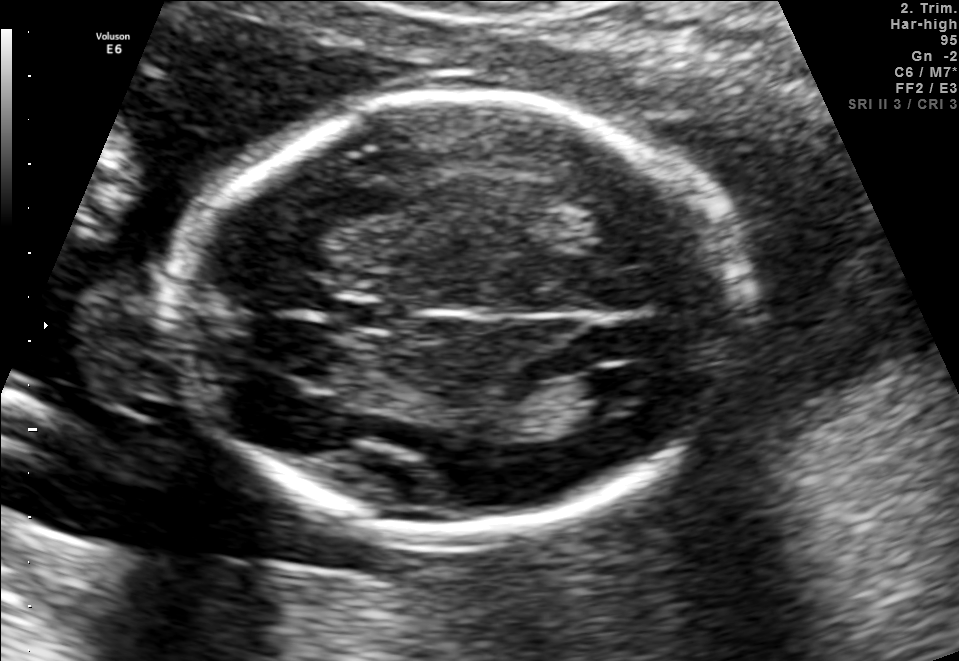
In this fetal brain, trans-ventricular plane, give the bounding box of the lateral ventricle.

[577,360,664,417]